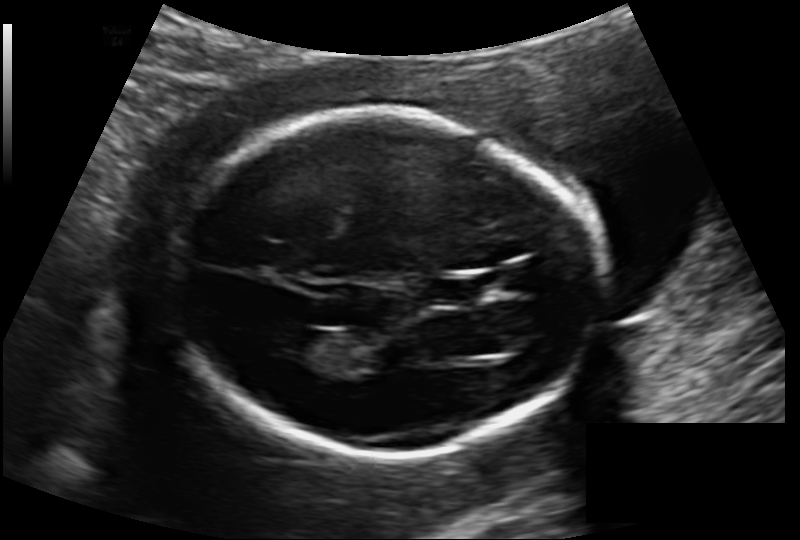
Fetal head ultrasound. Image width: 106.3 mm. Locate the lateral ventricle.

Lateral ventricle: [265,322,331,366]